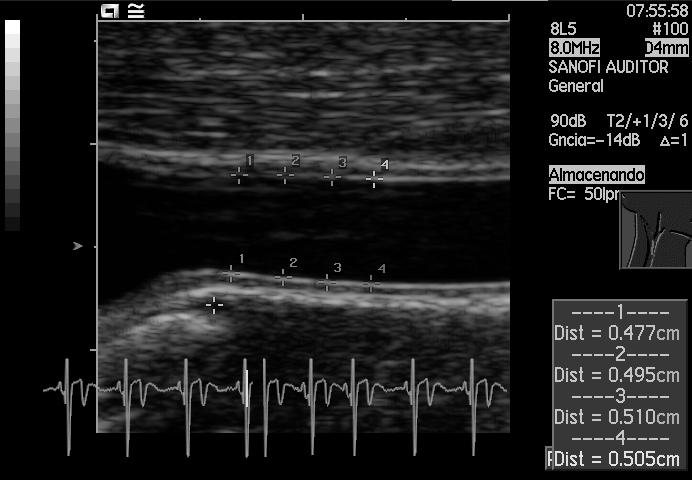
Which standard ultrasound plane is shown: fetal abdomen, fetal brain, fetal femur, fetal thorax, maternal cervix, or other? If it's fetal brain and one of the three standard brain planes (trans-thalamic, trans-cerebellum, trans-ventricular), name which.

Other